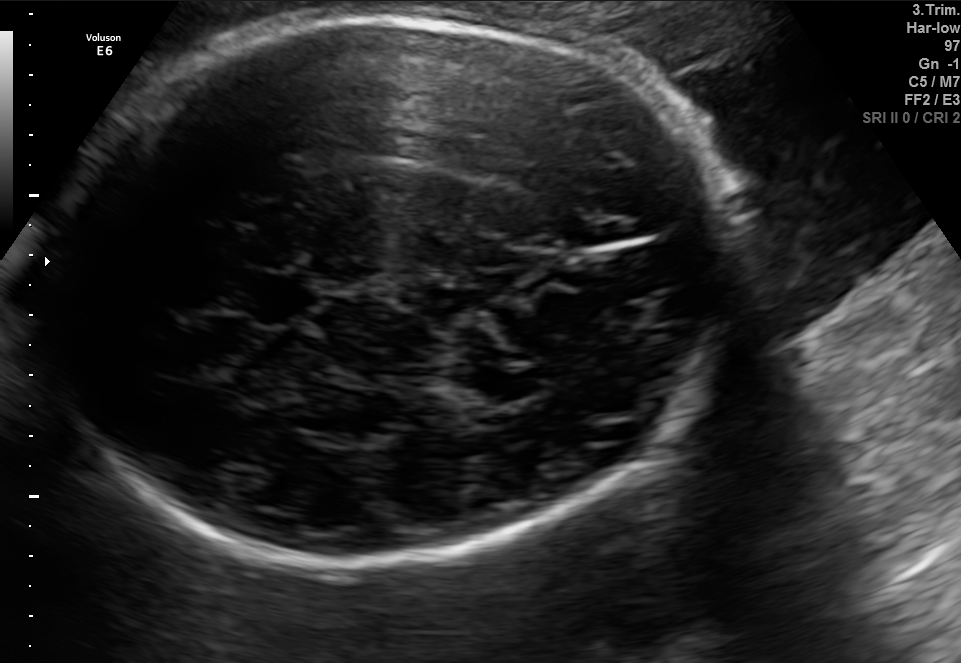
In this fetal brain, trans-thalamic plane, give the bounding box of the cavum septum pellucidum.

[237,270,304,326]